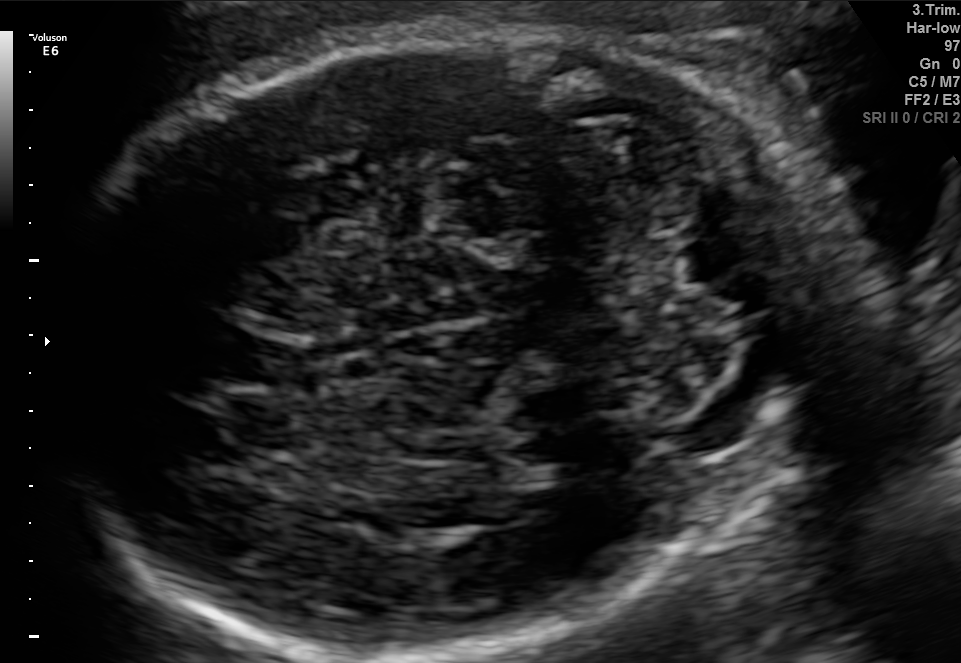
Fetal brain, trans-cerebellum plane. Where is the cavum septum pellucidum?

CSP bounding box: [215,327,317,396]